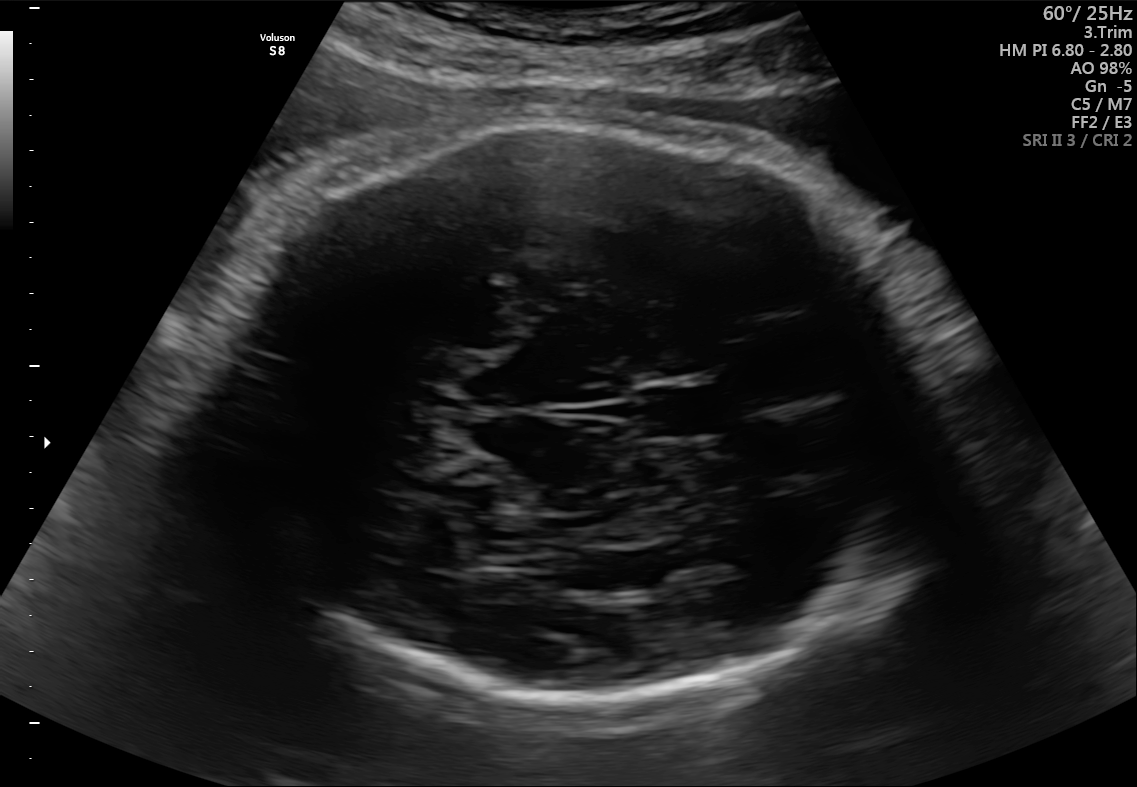
Fetal brain, trans-thalamic plane. Locate the fetal head.

Head: [215,124,930,701]